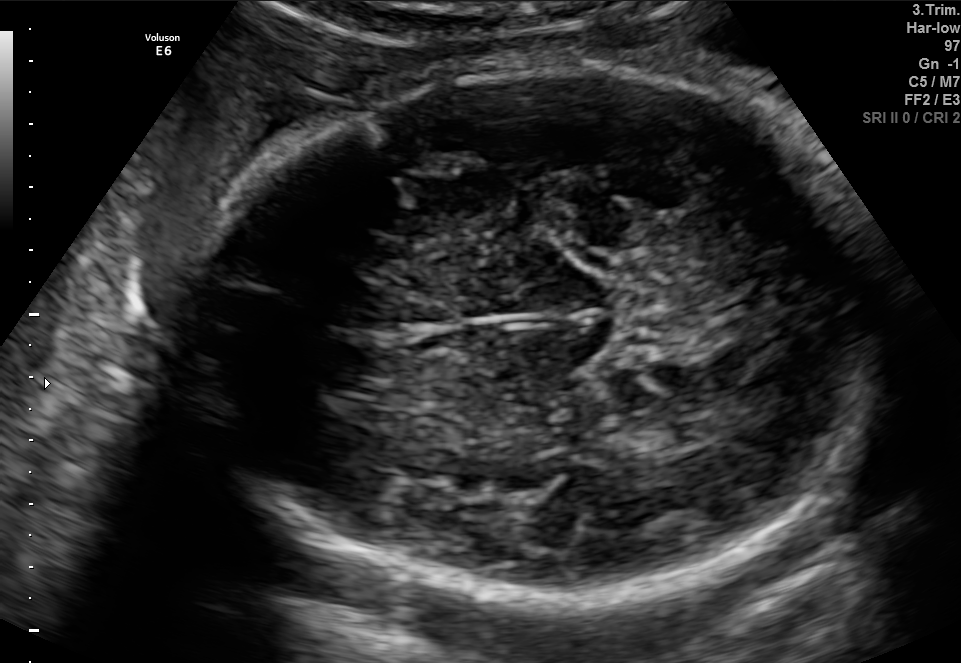
Fetal brain, trans-thalamic plane. Locate the fetal head.

Head: [182,60,875,597]